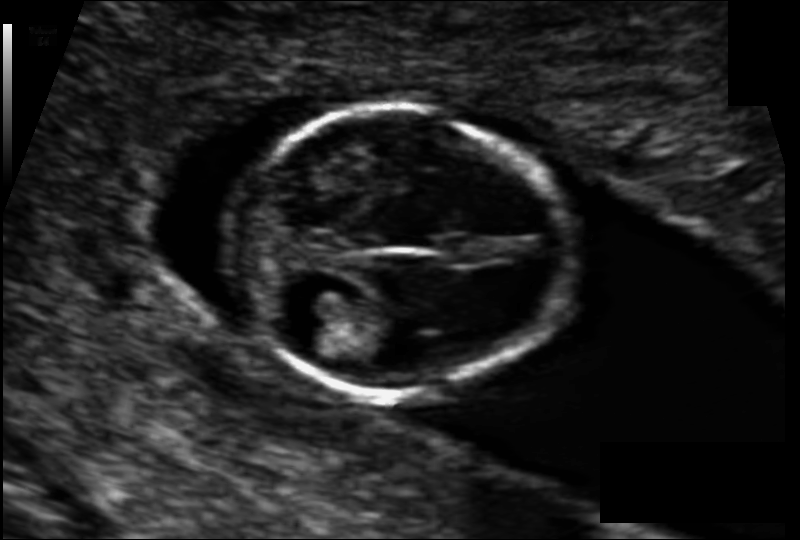
Fetal head ultrasound. Image width: 63.0 mm. Where is the fetal head?

Head bounding box: [229,109,566,399]